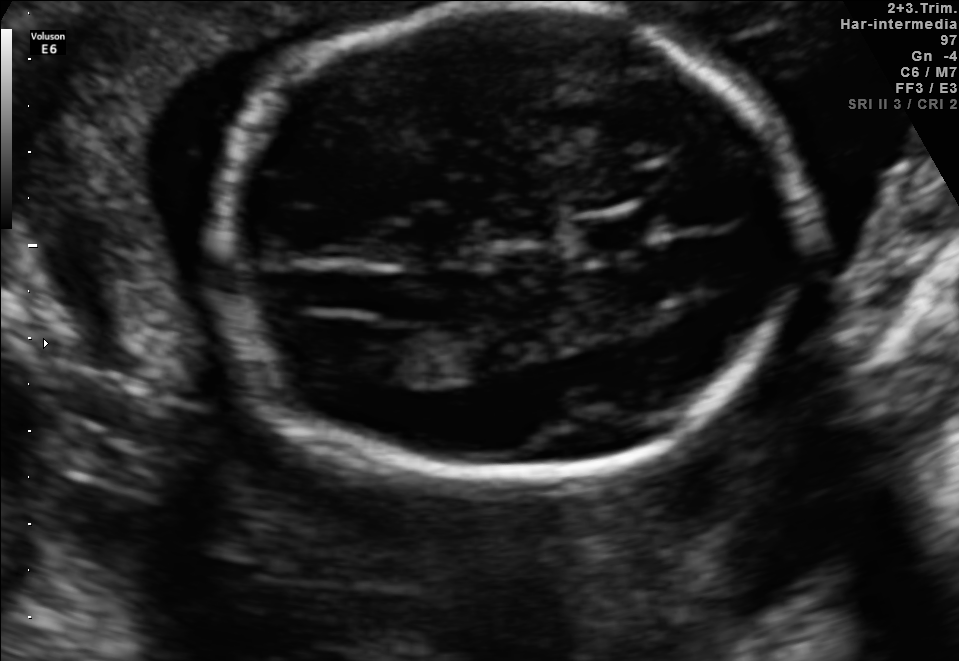
Fetal brain, trans-ventricular plane. Where is the fetal head?

Head bounding box: [196,2,831,497]